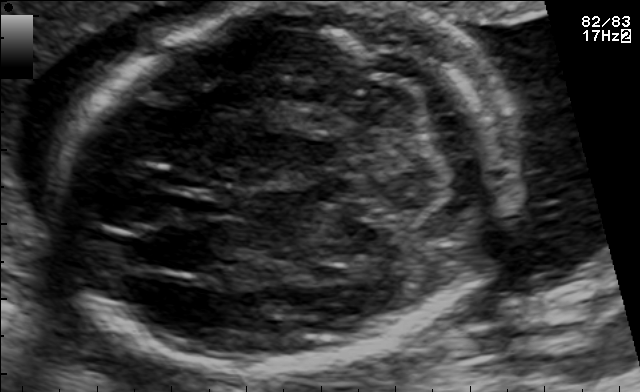
Fetal brain, trans-cerebellum plane. Give [x1,y1,x2,y2] bounding boxes for each visible structure among: fetal head, CSP, LV.

Head: [49,2,523,369]